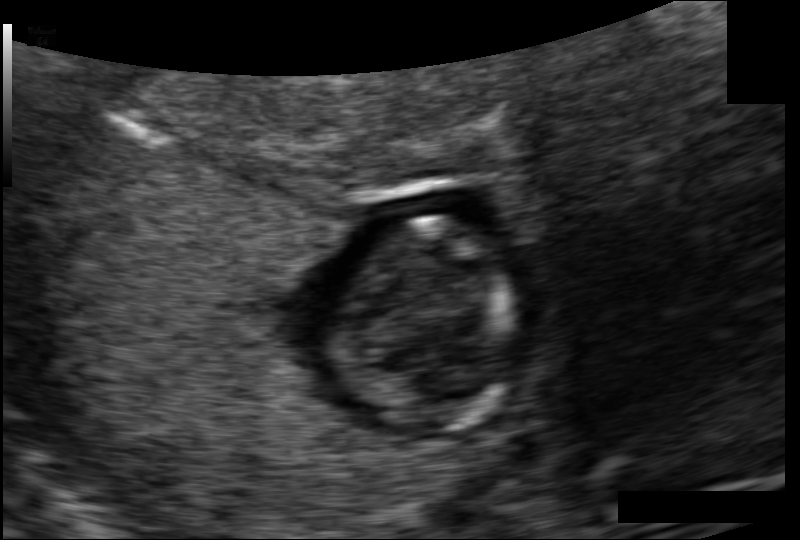
Measure the fetal head circumference shown in this ultrasound image. Image width: 78.5 mm.

Head circumference: 65.4 mm.